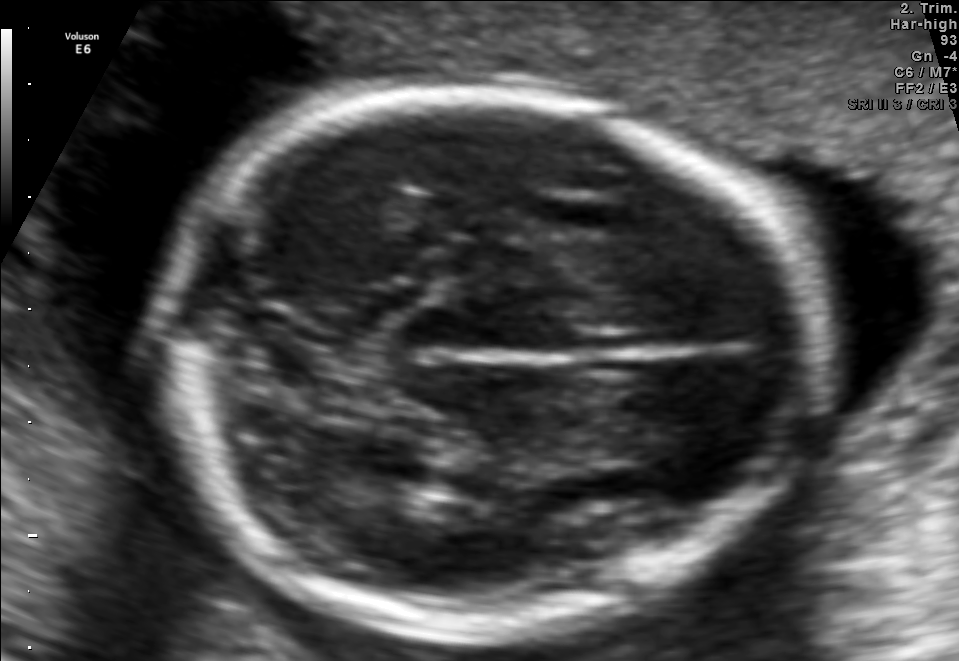
Fetal brain, trans-thalamic plane. Give [x1,y1,x2,y2] bounding boxes for each visible structure among: fetal head, CSP, LV.

Head: [149,96,816,631]